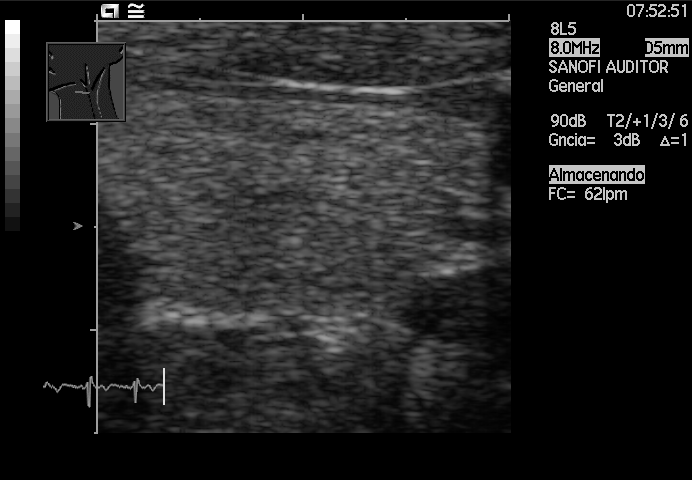
This is a 2D ultrasound frame. Does it show fetal abdomen, fetal brain, fetal femur, fetal thorax, maternal cervix, or other? If it's fetal brain and one of the three standard brain planes (trans-thalamic, trans-cerebellum, trans-ventricular), name which.

Other